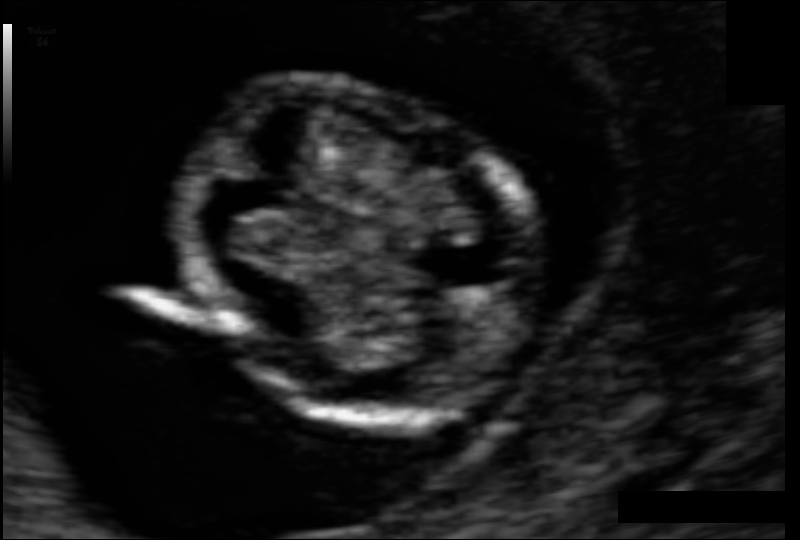
Fetal head ultrasound. Image width: 47.3 mm. Where is the fetal head?

Head bounding box: [174,83,541,419]